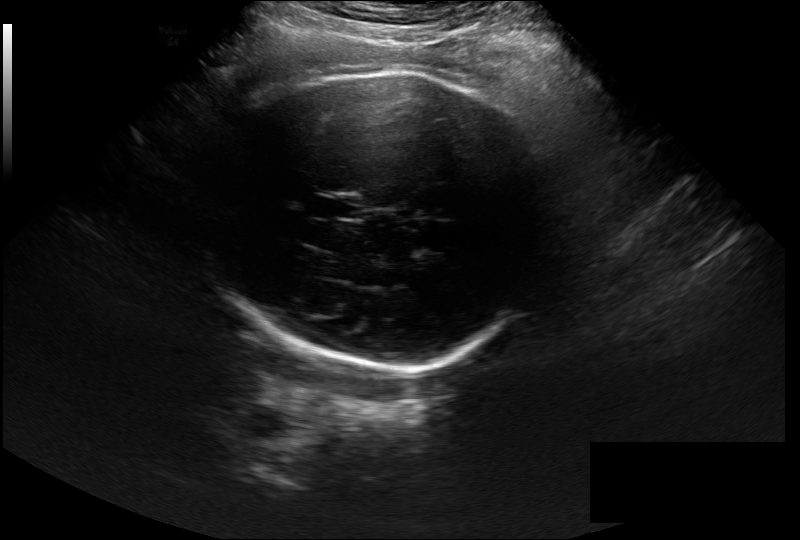
Fetal head ultrasound. Image width: 237.6 mm. Give [x1,y1,x2,y2] bounding boxes for each visible structure among: fetal head, CSP, LV.

Head: [209,73,549,371]
CSP: [317,192,363,221]